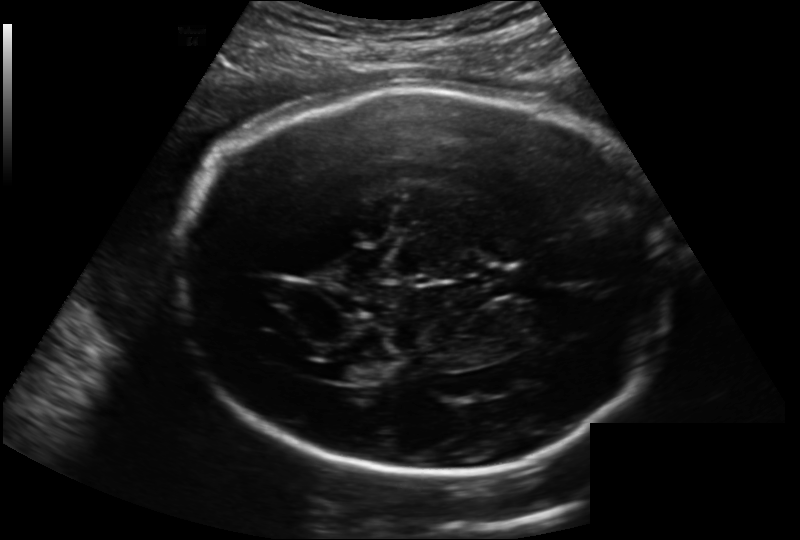
Fetal head ultrasound. Image width: 161.8 mm. Locate the lateral ventricle.

Lateral ventricle: [332,360,377,382]